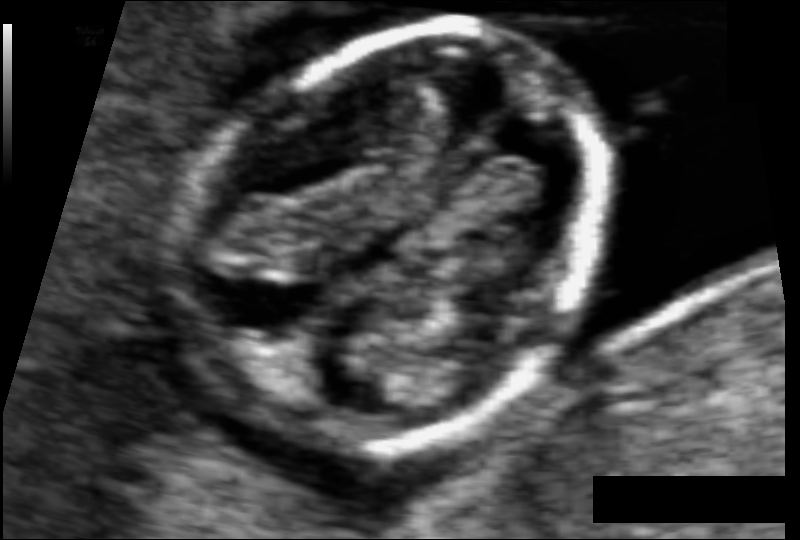
Fetal head ultrasound. Image width: 47.6 mm. Where is the fetal head?

Head bounding box: [189,29,610,448]